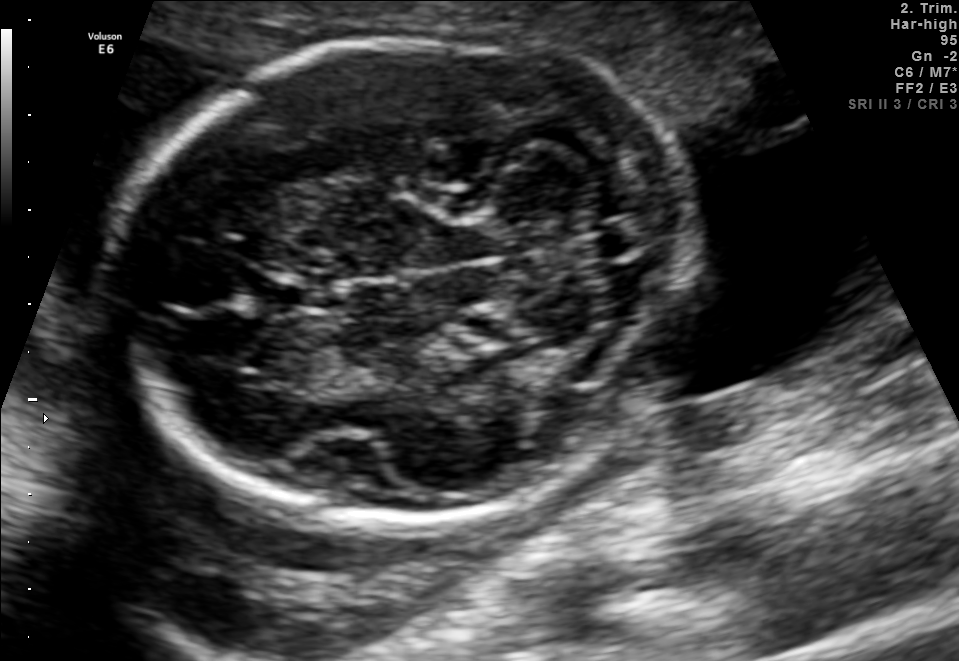
In this fetal brain, trans-cerebellum plane, give the bounding box of the fetal head.

[117,38,682,527]